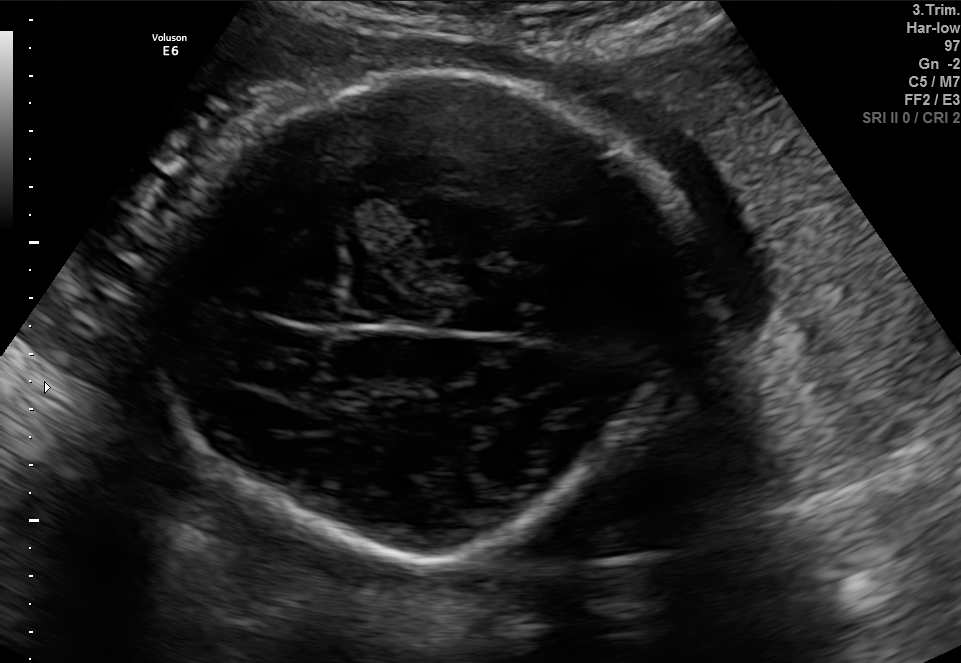
Fetal brain, trans-thalamic plane. Locate the fetal head.

Head: [172,58,674,561]